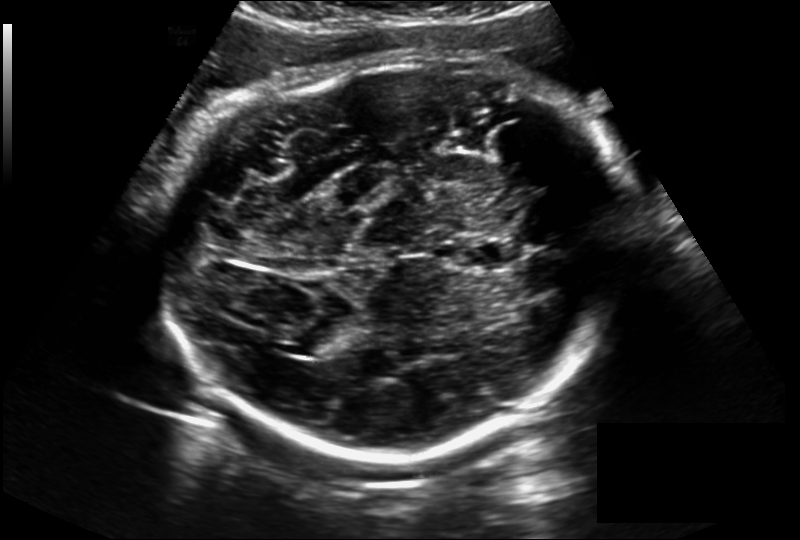
From this fetal ultrasound, estimate the head circumference (image width 182.1 mm).

Head circumference: 315.8 mm.